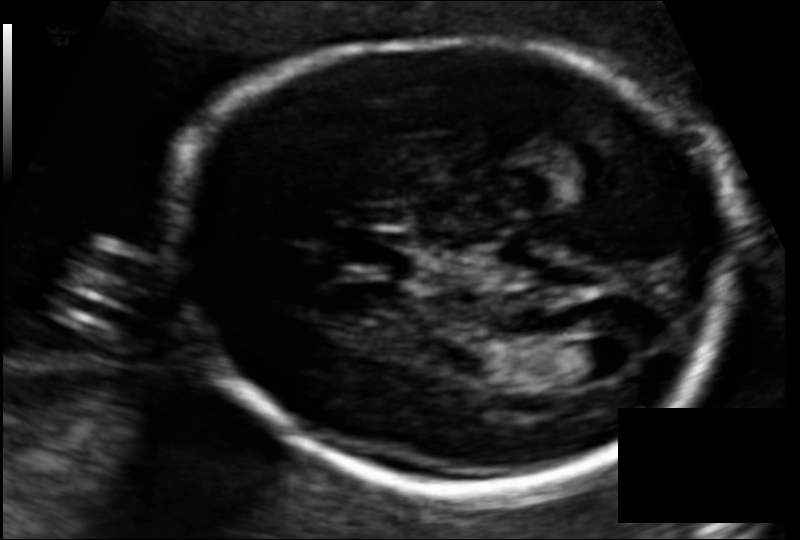
Estimate the fetal head circumference from this 2D ultrasound. Image width: 86.4 mm.

Head circumference: 182.0 mm.